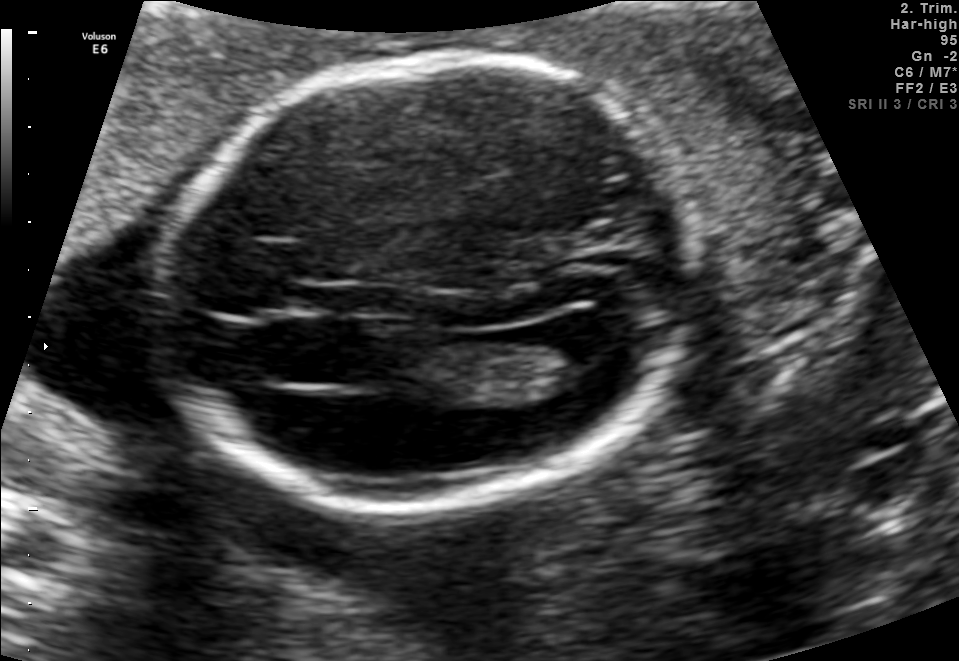
Fetal brain, trans-ventricular plane. Give [x1,y1,x2,y2] bounding boxes for each visible structure among: fetal head, CSP, LV.

Head: [147,48,708,527]